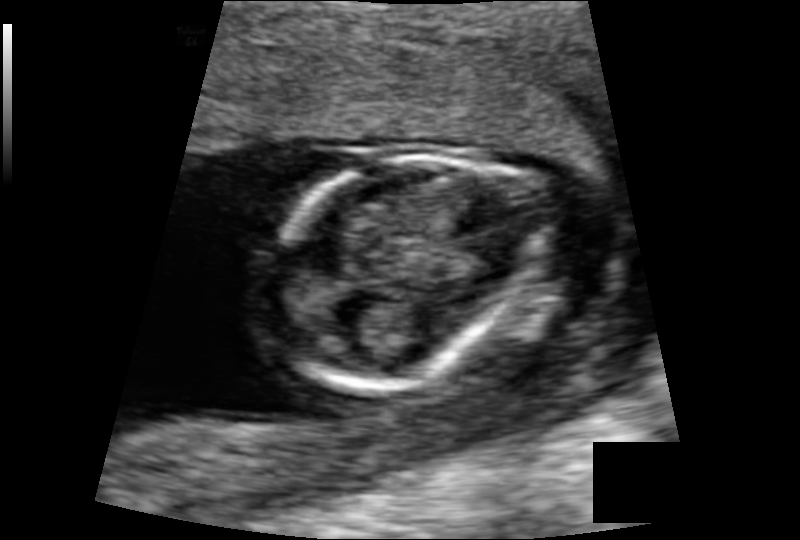
Fetal head ultrasound. Image width: 82.7 mm. Locate the fetal head.

Head: [267,156,533,390]